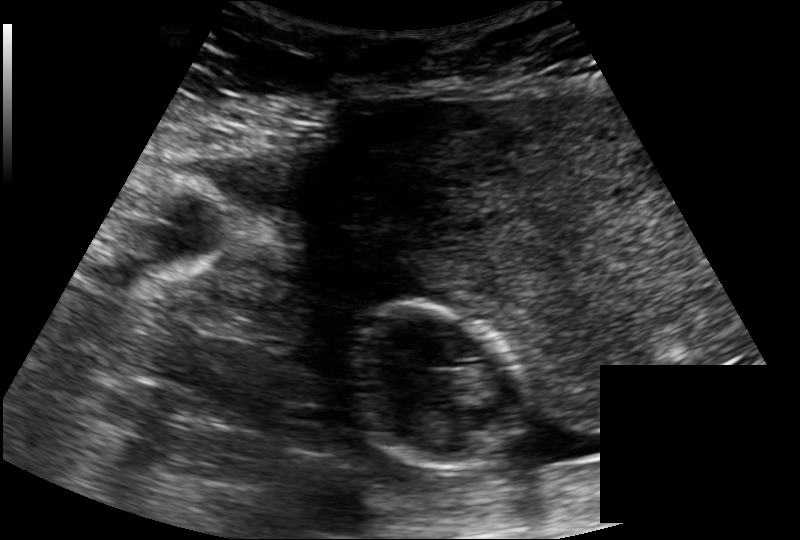
From this fetal ultrasound, estimate the head circumference (image width 136.5 mm).

Head circumference: 98.2 mm.